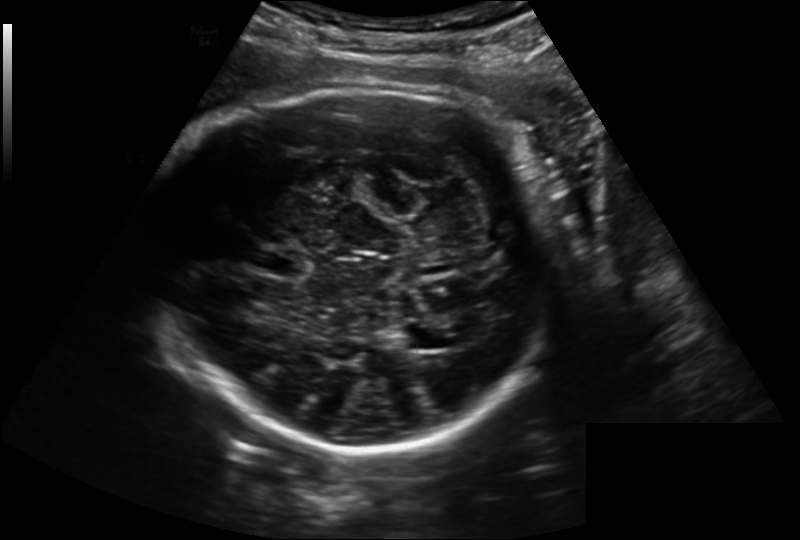
Fetal head ultrasound. Image width: 177.2 mm. Locate the lateral ventricle.

Lateral ventricle: [398,327,439,349]